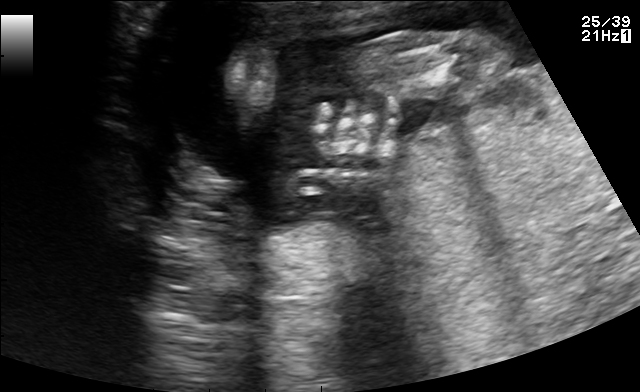
This is a 2D ultrasound frame. Does it show fetal abdomen, fetal brain, fetal femur, fetal thorax, maternal cervix, or other? If it's fetal brain and one of the three standard brain planes (trans-thalamic, trans-cerebellum, trans-ventricular), name which.

Other